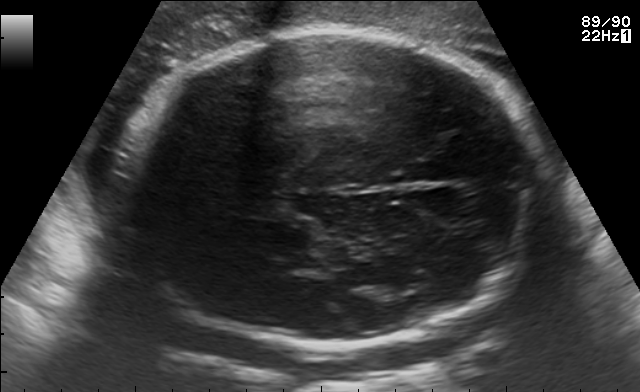
Fetal brain, trans-thalamic plane. Where is the fetal head?

Head bounding box: [113,32,533,343]